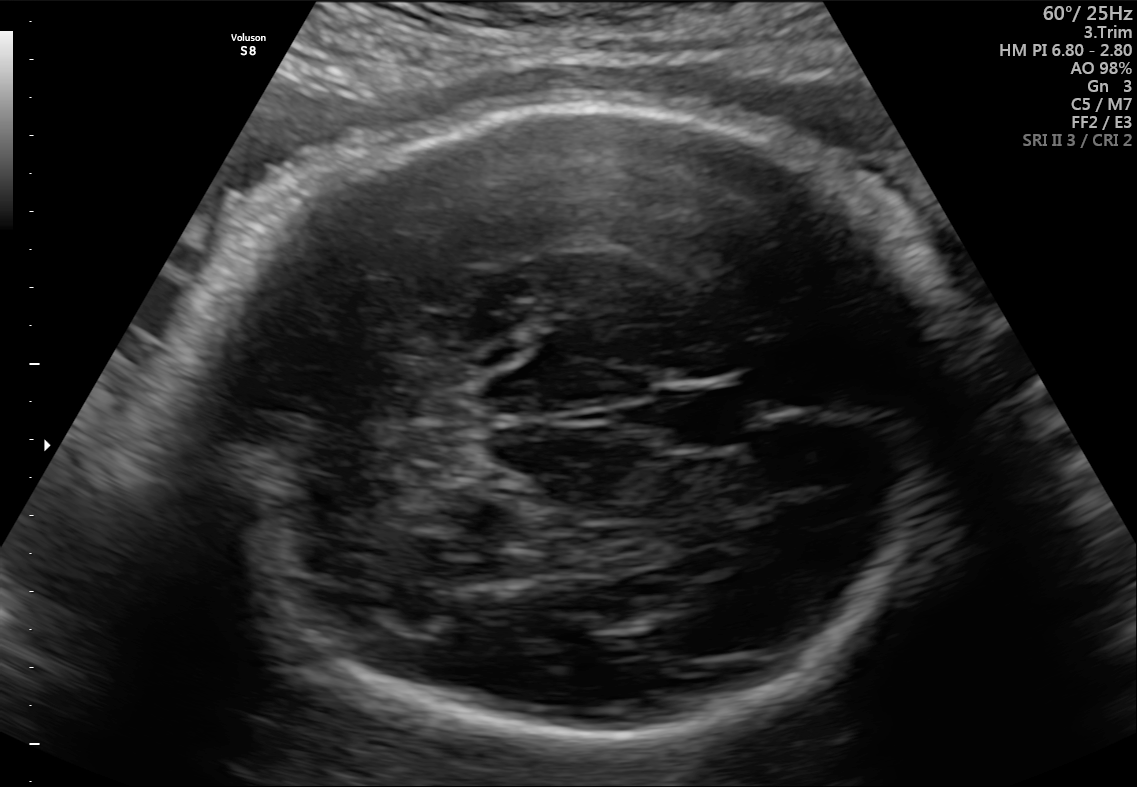
Fetal brain, trans-cerebellum plane. Locate the fetal head and, if visible, the cavum septum pellucidum (CSP) and lateral ventricle (LV). Give bounding boxes as [x1,y1,x2,y2].

Head: [184,106,953,743]
CSP: [656,378,752,459]